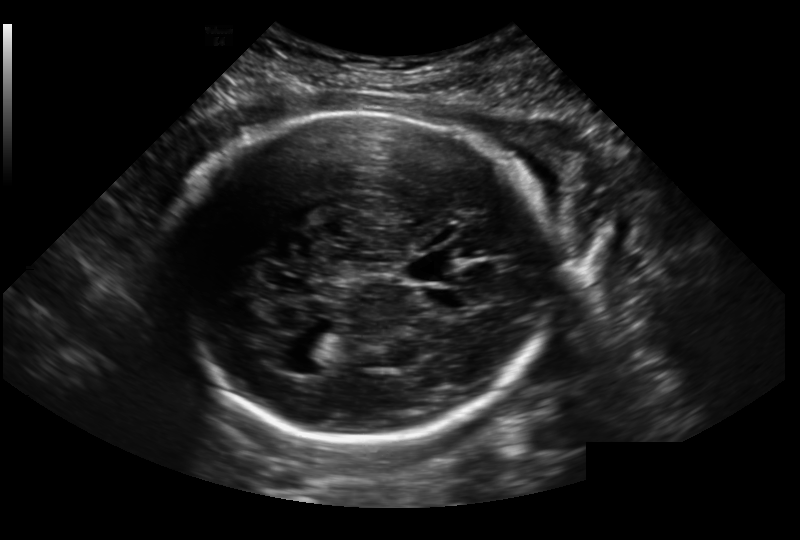
Fetal head ultrasound. Image width: 188.7 mm. Where is the fetal head?

Head bounding box: [176,109,549,443]